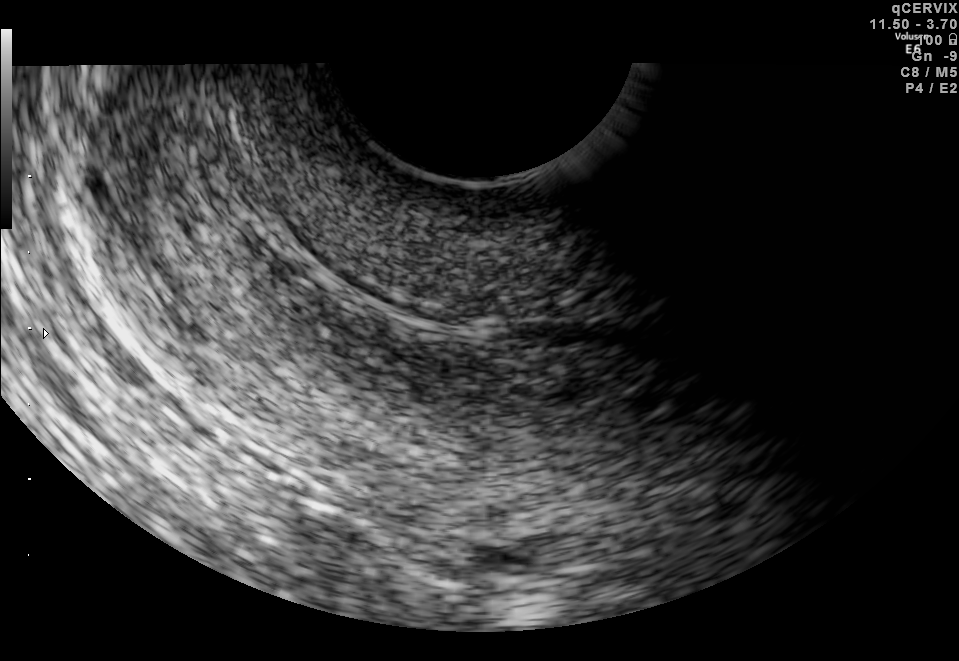
Which standard ultrasound plane is shown: fetal abdomen, fetal brain, fetal femur, fetal thorax, maternal cervix, or other? If it's fetal brain and one of the three standard brain planes (trans-thalamic, trans-cerebellum, trans-ventricular), name which.

Maternal cervix